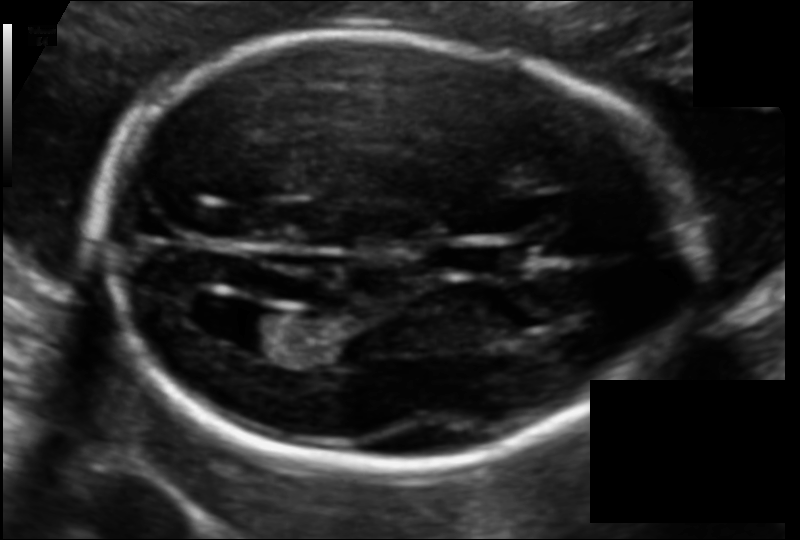
Fetal head ultrasound. Image width: 86.6 mm. Where is the lateral ventricle?

Lateral ventricle bounding box: [219,304,301,364]